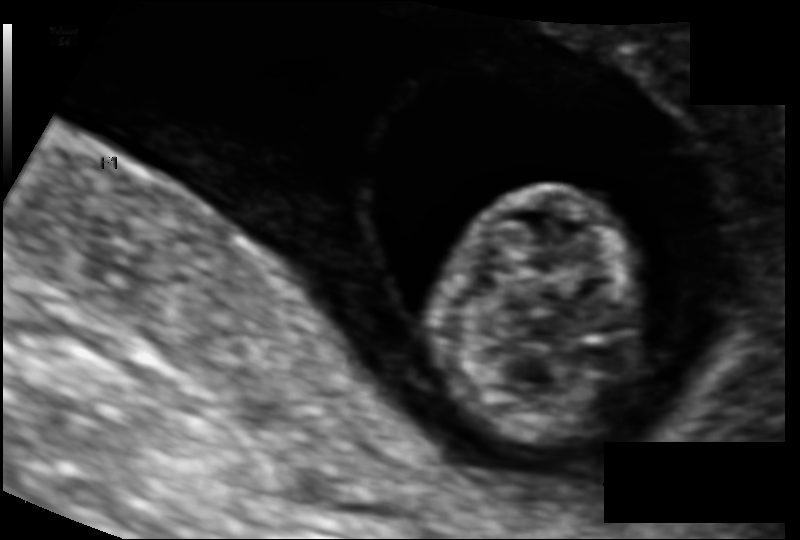
What is the fetal head circumference? Image width is 75.4 mm.

70.0 mm